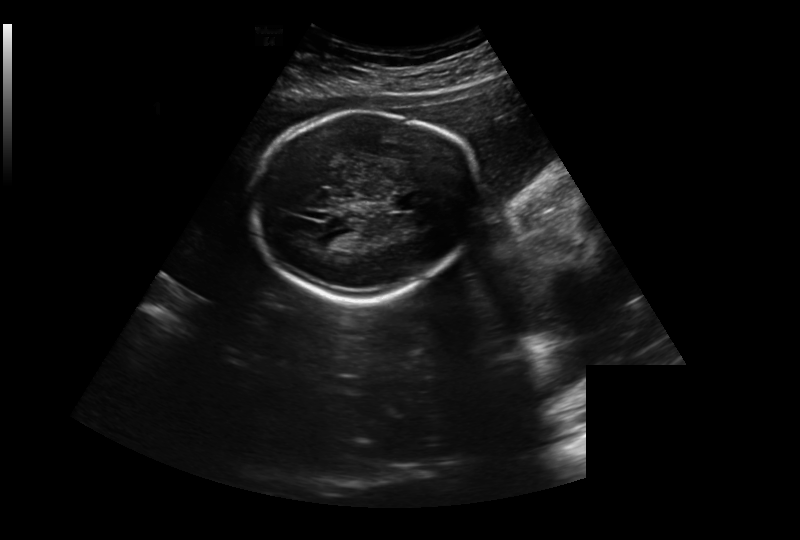
Estimate the fetal head circumference from this 2D ultrasound. Image width: 260.8 mm.

Head circumference: 220.8 mm.